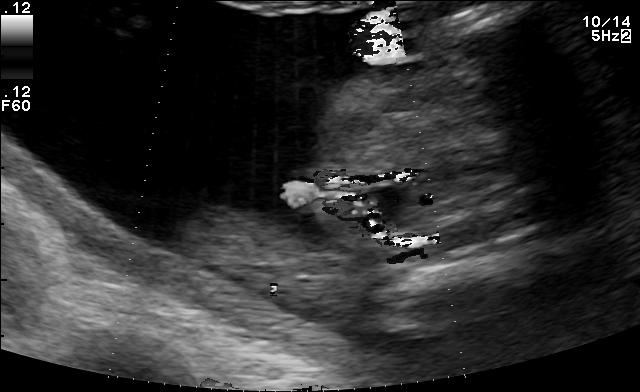
This is a 2D ultrasound frame. Does it show fetal abdomen, fetal brain, fetal femur, fetal thorax, maternal cervix, or other? If it's fetal brain and one of the three standard brain planes (trans-thalamic, trans-cerebellum, trans-ventricular), name which.

Other